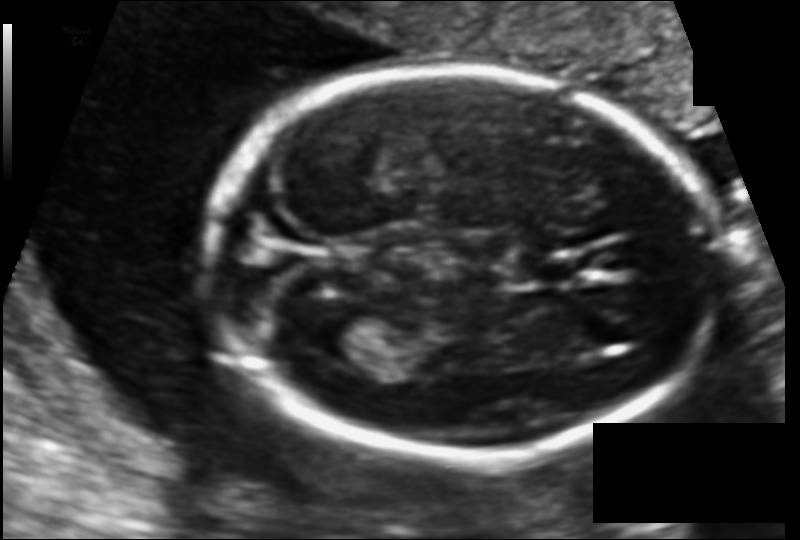
Fetal head ultrasound. Image width: 86.7 mm. Locate the lateral ventricle.

Lateral ventricle: [300,297,382,367]